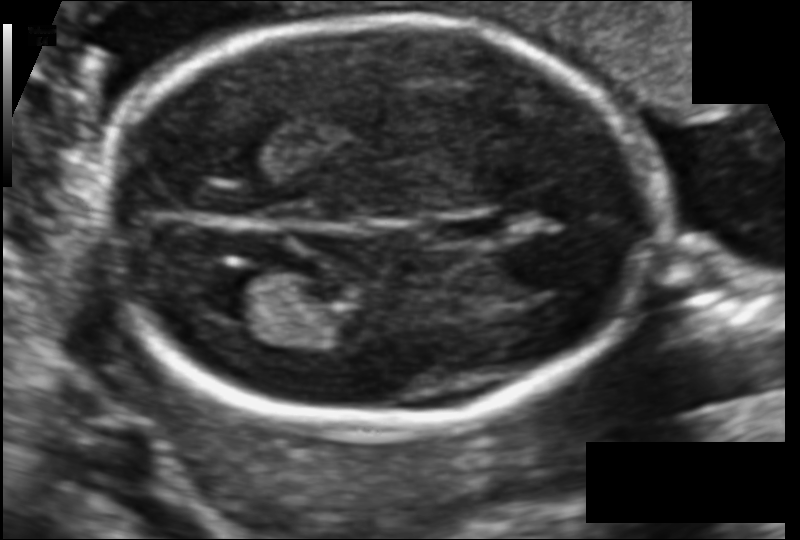
In this fetal head ultrasound, give bounding boxes for the head outline, cavum septum pellucidum (CSP), and lateral ventricle (LV), where visible. Image width: 84.6 mm.

Head: [99,17,662,431]
CSP: [426,209,507,247]
Lateral ventricle: [192,258,287,331]